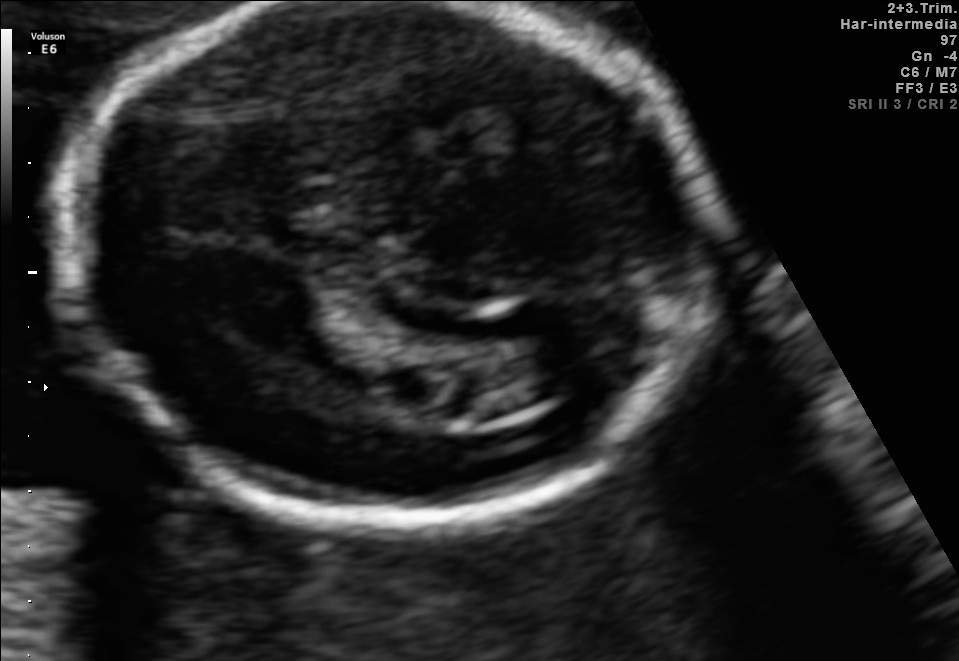
Which standard ultrasound plane is shown: fetal abdomen, fetal brain, fetal femur, fetal thorax, maternal cervix, or other? If it's fetal brain and one of the three standard brain planes (trans-thalamic, trans-cerebellum, trans-ventricular), name which.

Fetal brain (trans-ventricular plane)